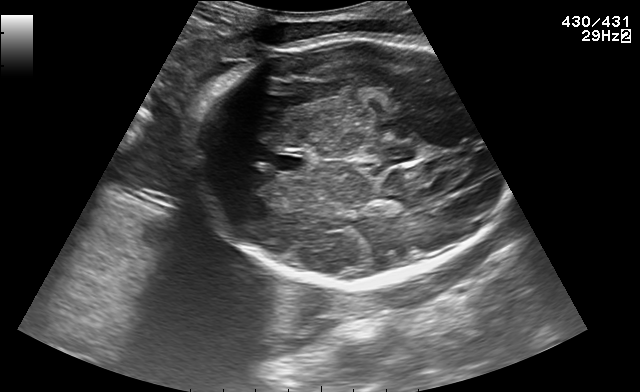
In this fetal brain, trans-thalamic plane, give bounding boxes for the cavum septum pellucidum (CSP) and lateral ventricle (LV), where visible.

CSP: [272,151,307,171]